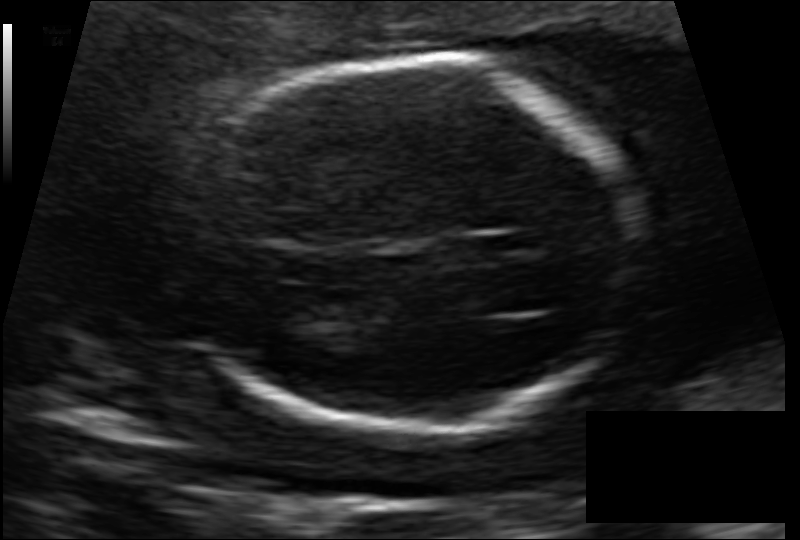
Fetal head ultrasound. Image width: 103.2 mm. Where is the fetal head?

Head bounding box: [191,57,636,439]